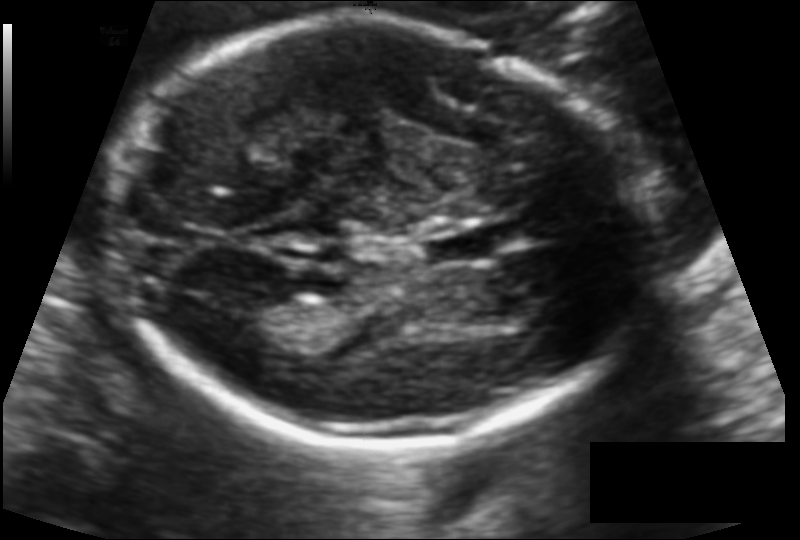
Estimate the fetal head circumference from this 2D ultrasound.

Head circumference: 179.2 mm (image width 90.9 mm).